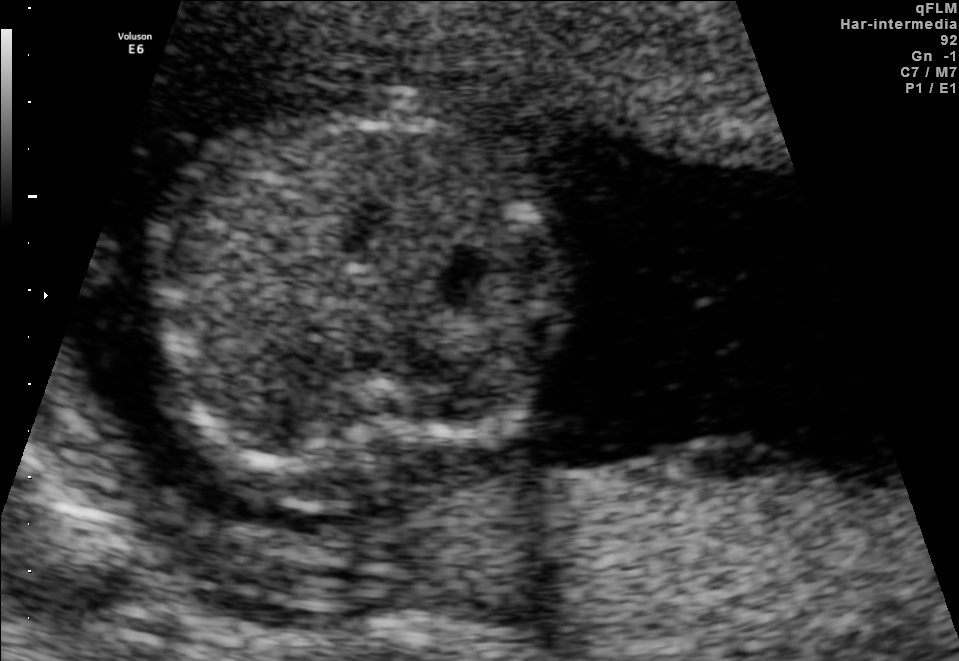
Identify the standard plane in this ultrasound image: fetal abdomen, fetal brain, fetal femur, fetal thorax, maternal cervix, or other. If it's fetal brain and one of the three standard brain planes (trans-thalamic, trans-cerebellum, trans-ventricular), name which.

Fetal abdomen